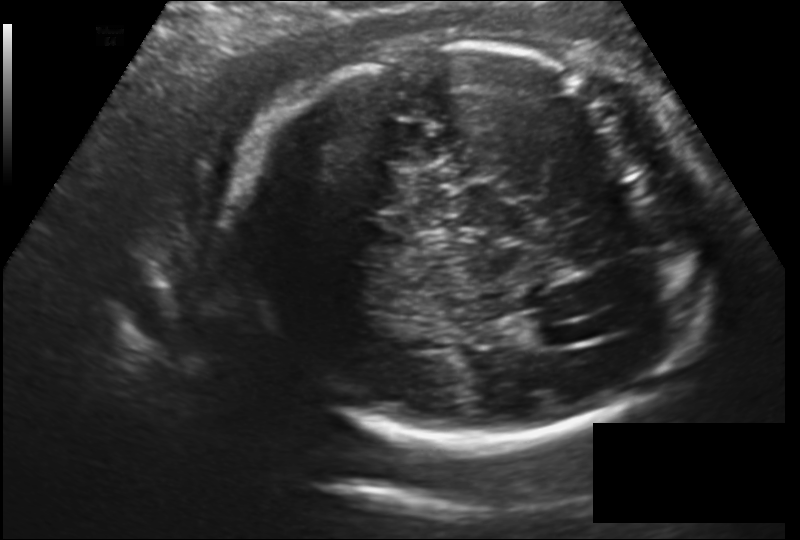
Fetal head ultrasound. Image width: 142.0 mm. Give [x1,y1,x2,y2] bounding boxes for each visible structure among: fetal head, CSP, LV.

Head: [234,43,712,444]
Lateral ventricle: [528,321,577,350]